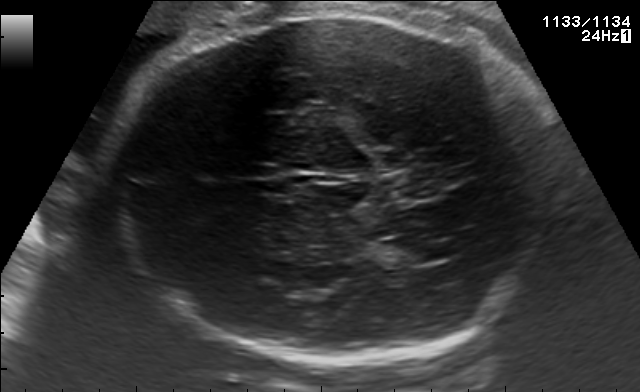
This is a 2D ultrasound frame. Does it show fetal abdomen, fetal brain, fetal femur, fetal thorax, maternal cervix, or other? If it's fetal brain and one of the three standard brain planes (trans-thalamic, trans-cerebellum, trans-ventricular), name which.

Fetal brain (trans-ventricular plane)